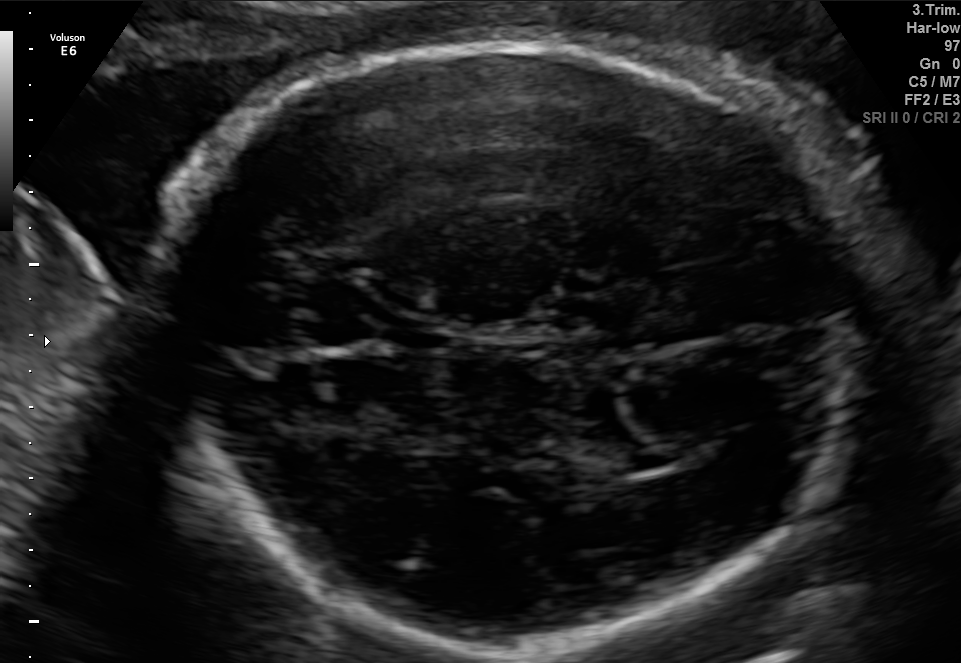
Classify this ultrasound image as one of these — fetal abdomen, fetal brain, fetal femur, fetal thorax, maternal cervix, or other. If it's fetal brain and one of the three standard brain planes (trans-thalamic, trans-cerebellum, trans-ventricular), name which.

Fetal brain (trans-ventricular plane)